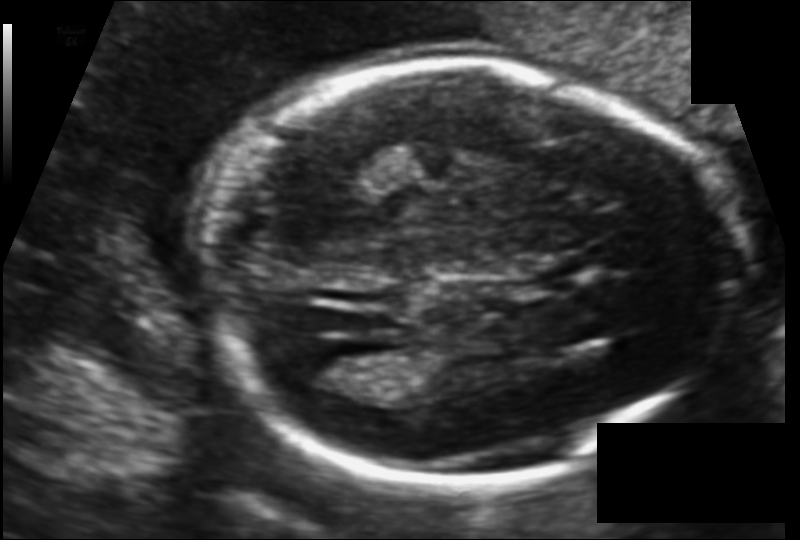
Fetal head ultrasound. Image width: 93.1 mm. Locate the fetal head.

Head: [198,60,736,485]